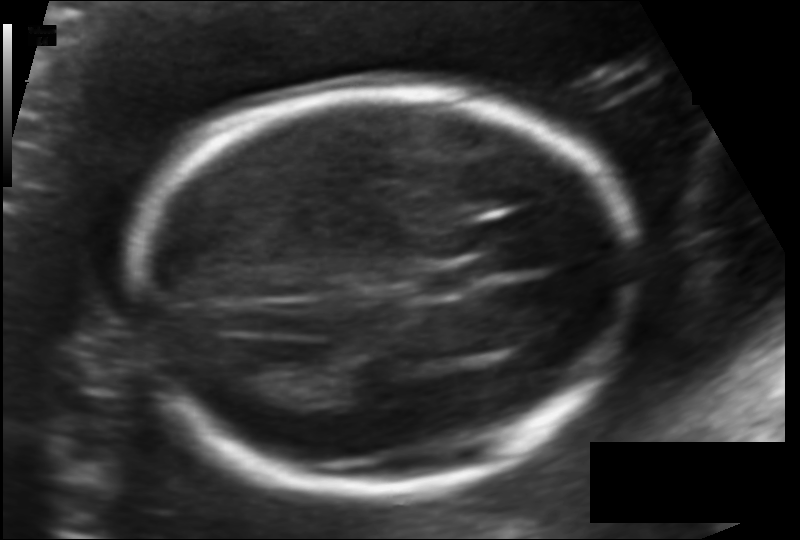
Fetal head ultrasound. Image width: 99.3 mm. Give [x1,y1,x2,y2] bounding boxes for each visible structure among: fetal head, CSP, LV.

Head: [133,88,636,488]
CSP: [412,262,481,302]
Lateral ventricle: [219,351,297,404]